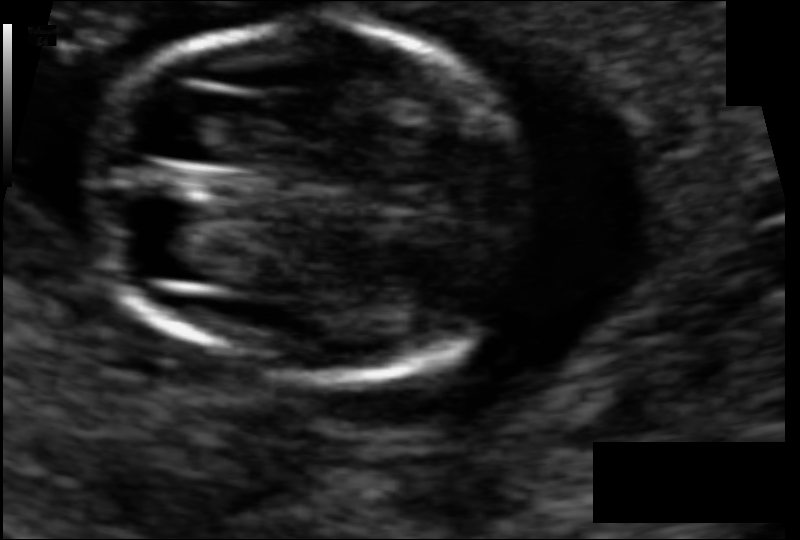
Measure the fetal head circumference shown in this ultrasound image. Image width: 48.6 mm.

Head circumference: 79.9 mm.